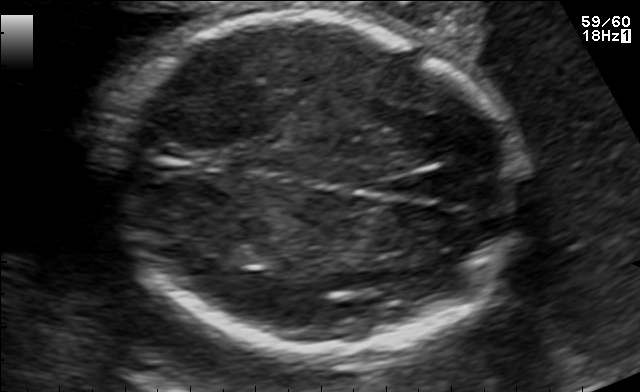
Classify this ultrasound image as one of these — fetal abdomen, fetal brain, fetal femur, fetal thorax, maternal cervix, or other. If it's fetal brain and one of the three standard brain planes (trans-thalamic, trans-cerebellum, trans-ventricular), name which.

Fetal brain (trans-thalamic plane)